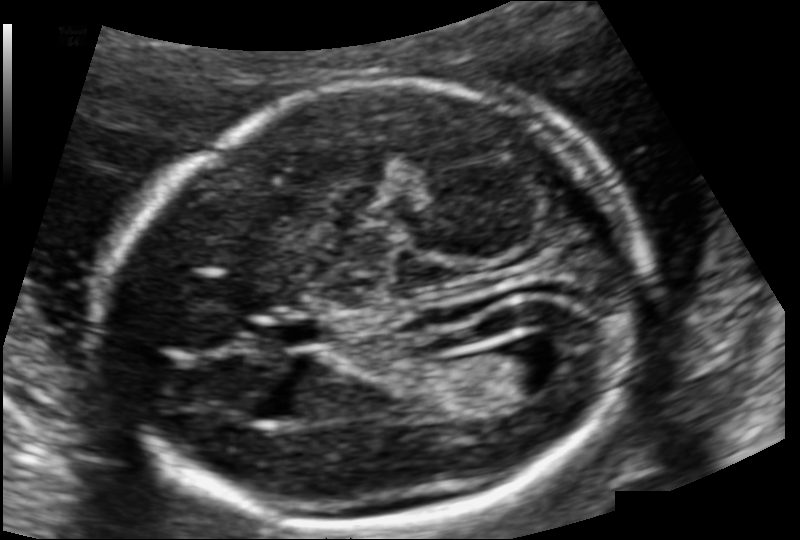
In this fetal head ultrasound, give the bounding box of the lateral ventricle. Image width: 89.0 mm.

[469,327,574,411]